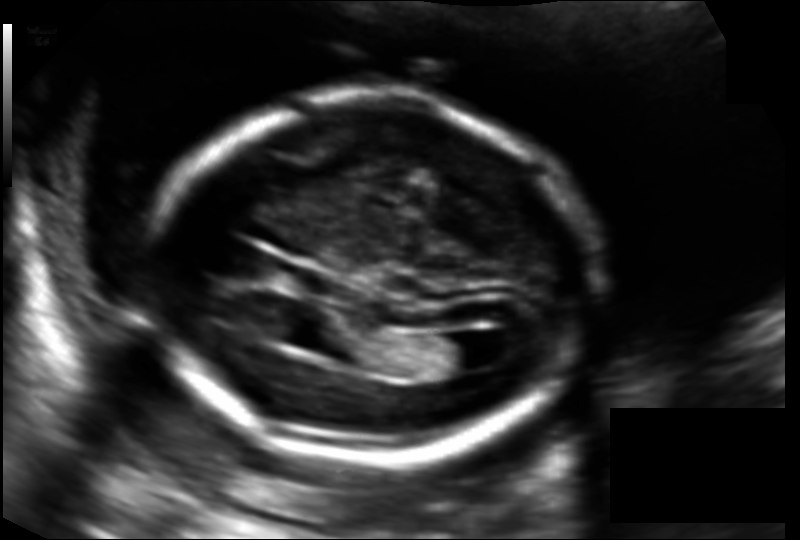
Fetal head ultrasound. Image width: 104.2 mm. Locate the fetal head and, if visible, the cavum septum pellucidum (CSP) and lateral ventricle (LV). Give bounding boxes as [x1,y1,x2,y2].

Head: [151,97,591,461]
CSP: [277,258,336,300]
Lateral ventricle: [435,331,493,374]